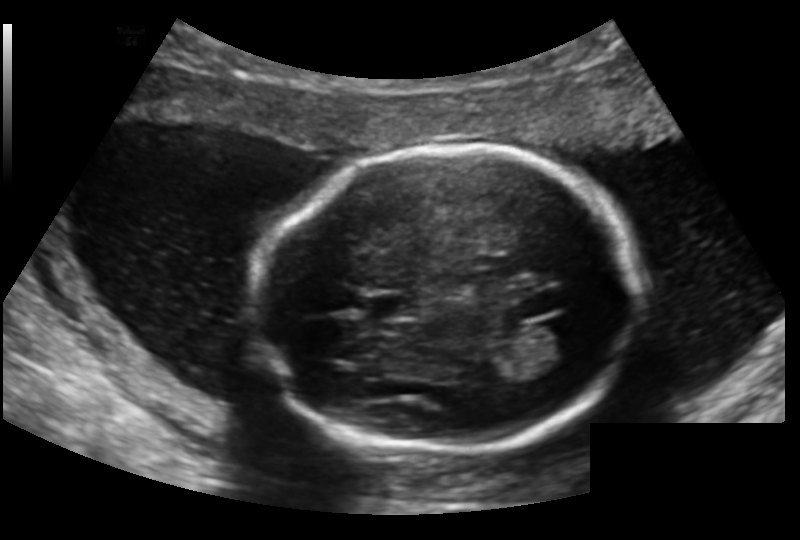
From this fetal ultrasound, estimate the head circumference (image width 127.4 mm).

Head circumference: 178.1 mm.